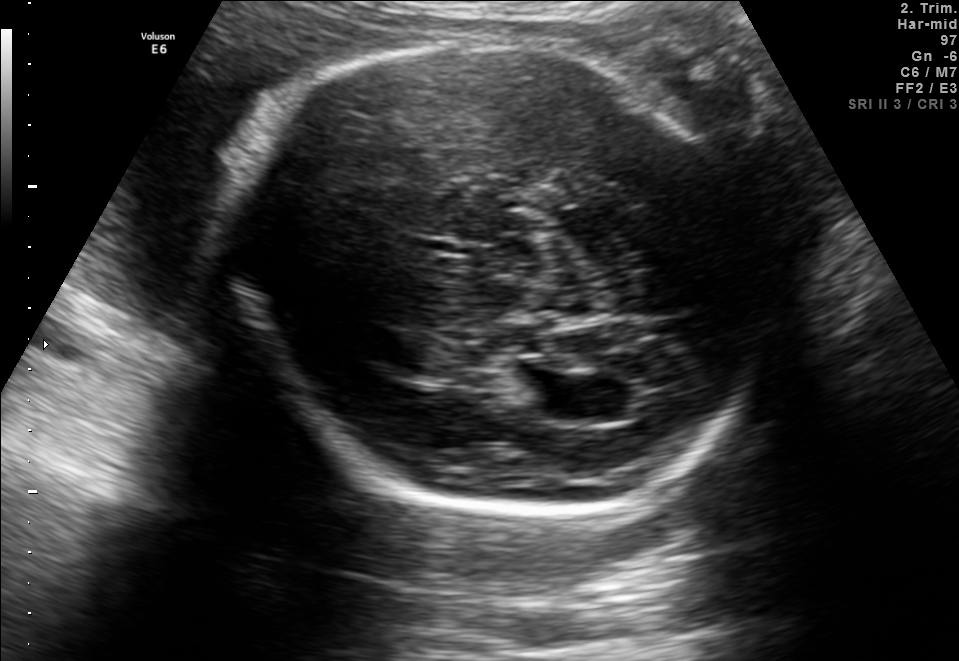
Fetal brain, trans-ventricular plane. Where is the fetal head?

Head bounding box: [228,28,775,525]